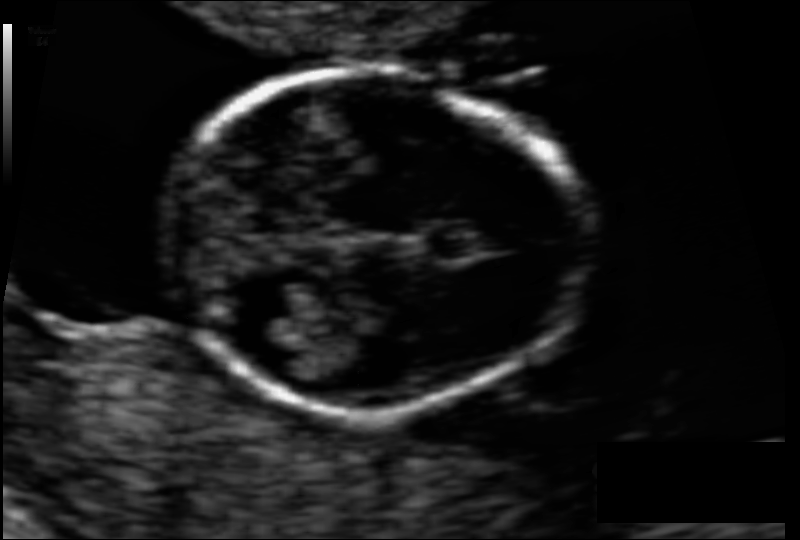
In this fetal head ultrasound, give the bounding box of the cavum septum pellucidum. Image width: 52.1 mm.

[429,221,495,263]